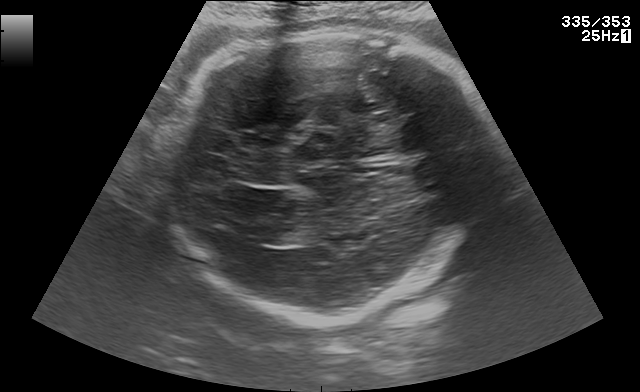
Fetal brain, trans-thalamic plane. Locate the fetal head and, if visible, the cavum septum pellucidum (CSP) and lateral ventricle (LV). Give bounding boxes as [x1,y1,x2,y2].

Head: [169,26,502,321]
Lateral ventricle: [257,225,312,246]